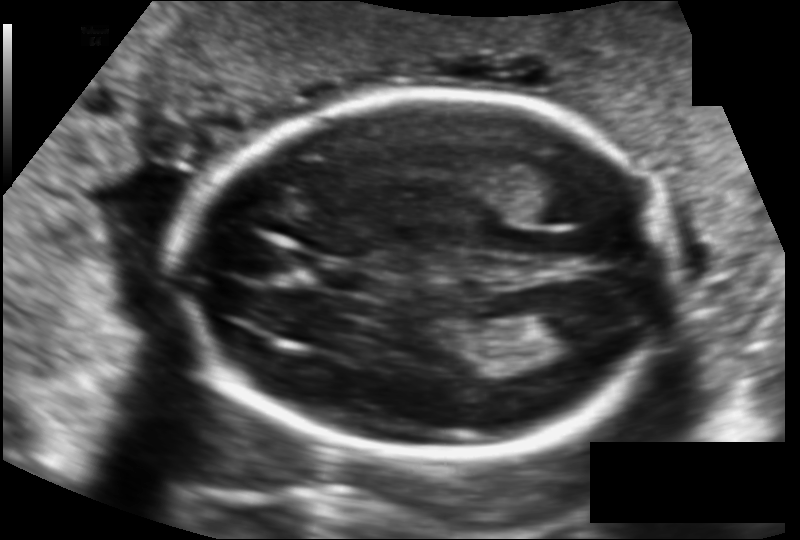
In this fetal head ultrasound, give the bounding box of the cavum septum pellucidum. Image width: 98.9 mm.

[317,259,380,299]